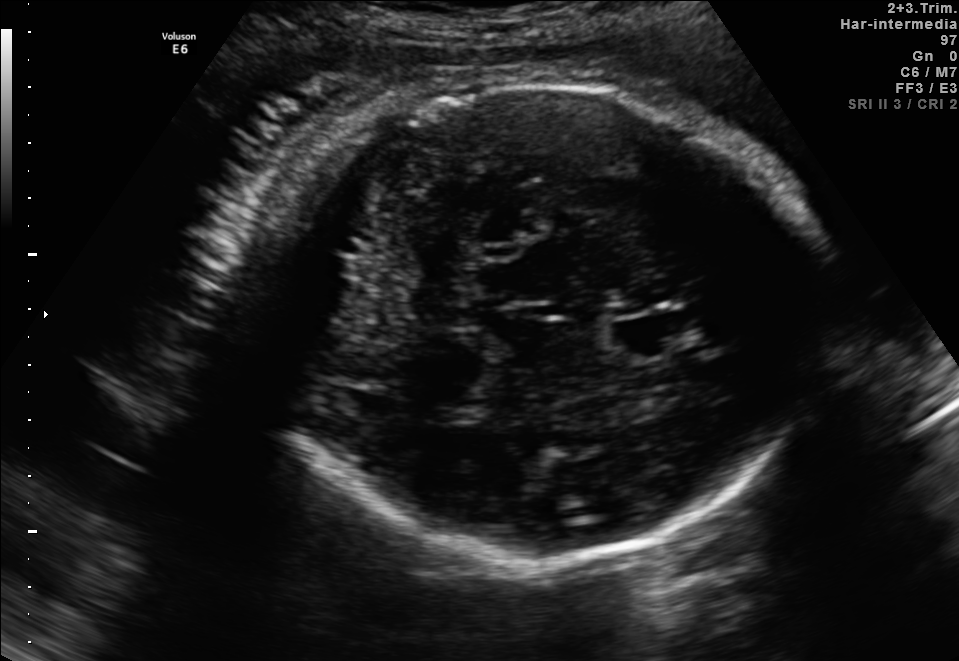
Fetal brain, trans-thalamic plane. Where is the fetal head?

Head bounding box: [225,83,818,562]